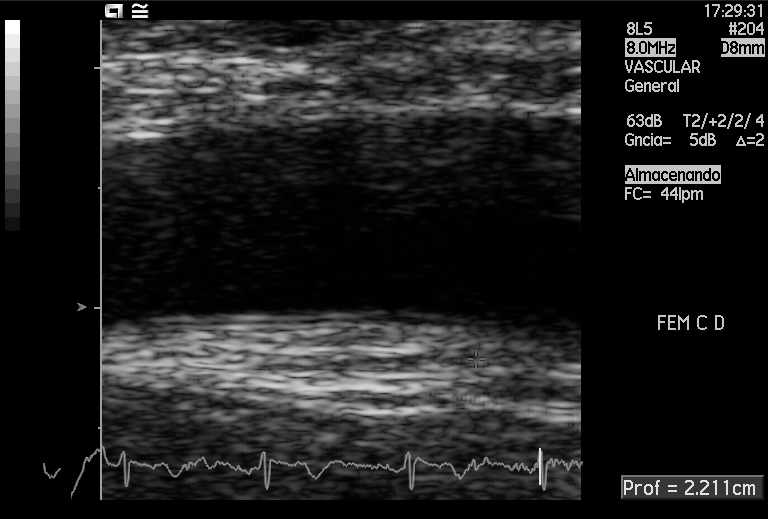
Which standard ultrasound plane is shown: fetal abdomen, fetal brain, fetal femur, fetal thorax, maternal cervix, or other? If it's fetal brain and one of the three standard brain planes (trans-thalamic, trans-cerebellum, trans-ventricular), name which.

Other